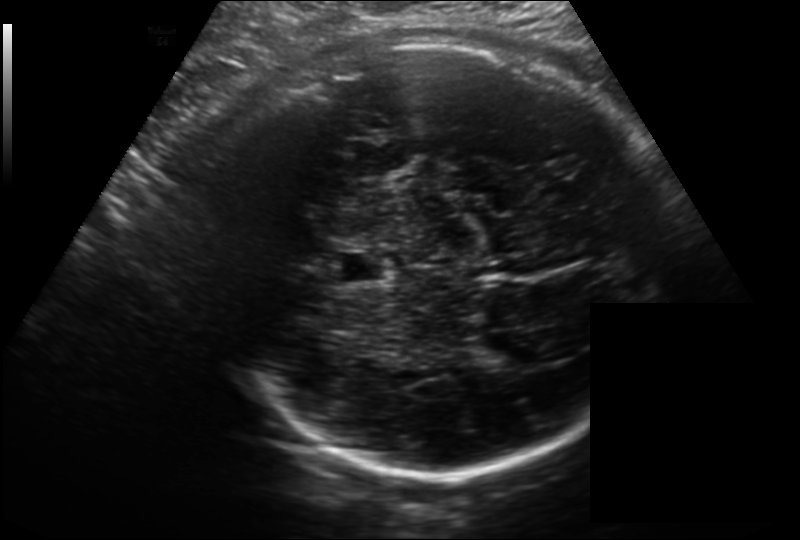
Estimate the fetal head circumference from this 2D ultrasound. Image width: 171.5 mm.

Head circumference: 312.8 mm.